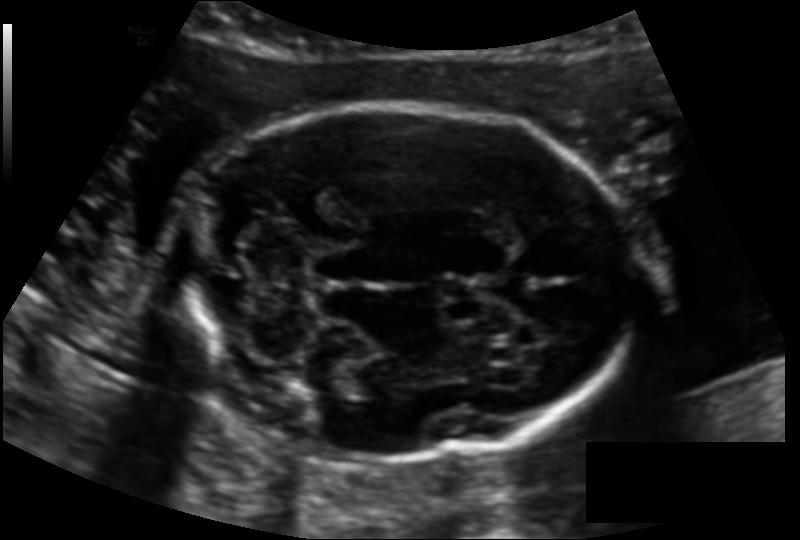
What is the fetal head circumference? Image width is 102.3 mm.

170.5 mm